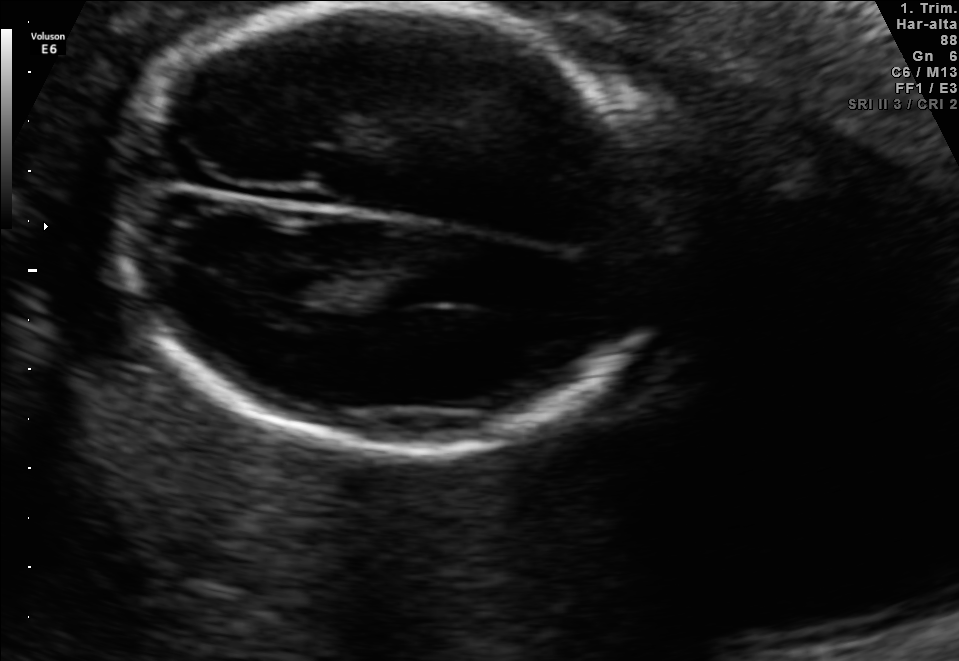
In this fetal brain, trans-thalamic plane, give the bounding box of the fetal head.

[122,3,663,458]